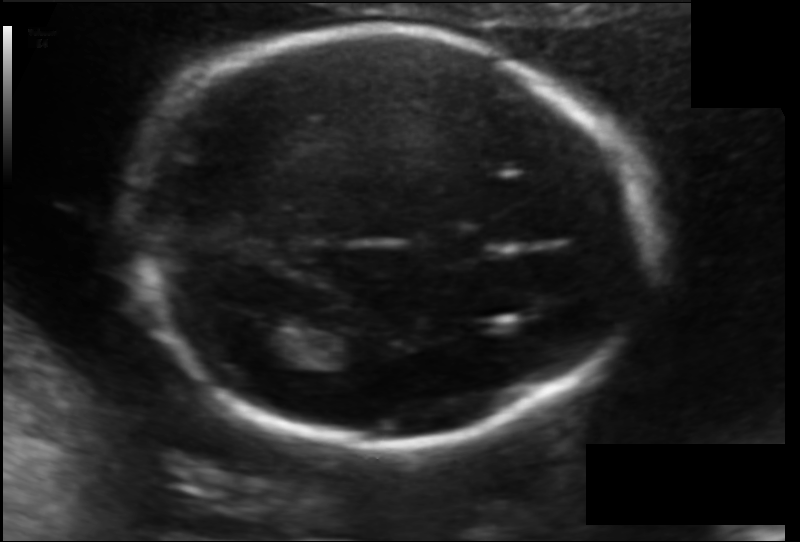
Fetal head ultrasound. Image width: 91.4 mm. Where is the lateral ventricle?

Lateral ventricle bounding box: [240,326,297,367]